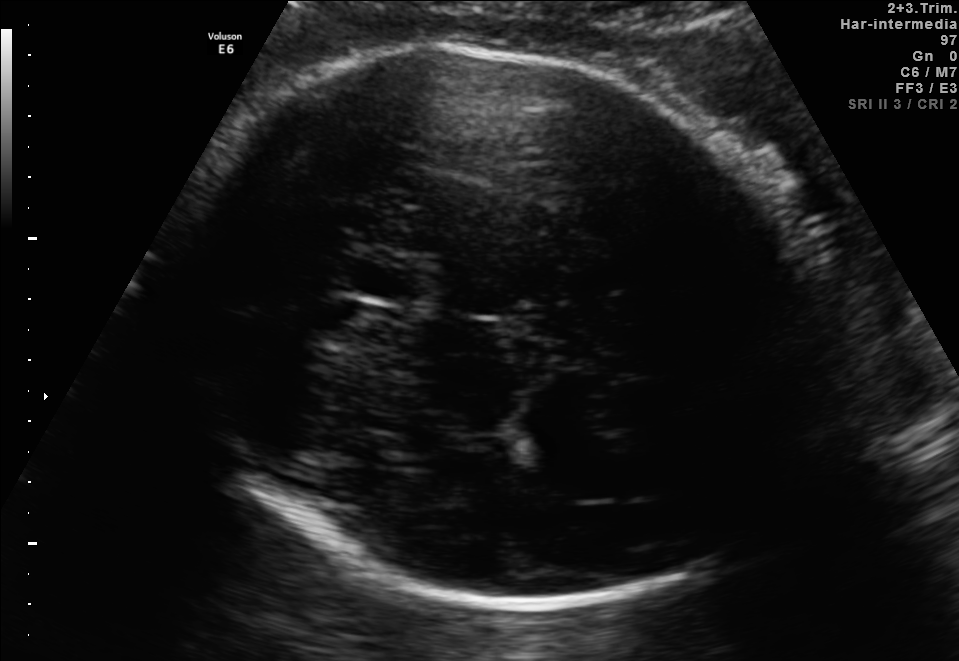
In this fetal brain, trans-thalamic plane, give the bounding box of the cavum septum pellucidum.

[350,257,417,304]